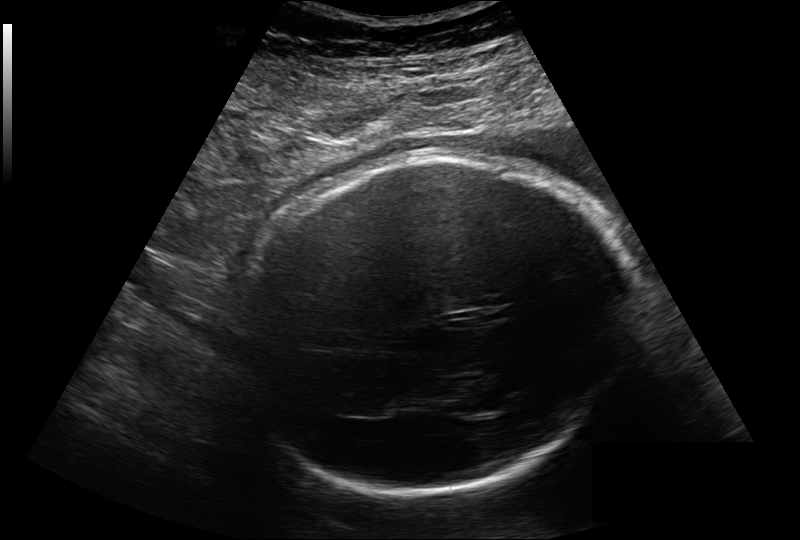
Measure the fetal head circumference shown in this ultrasound image. Image width: 211.0 mm.

Head circumference: 315.7 mm.